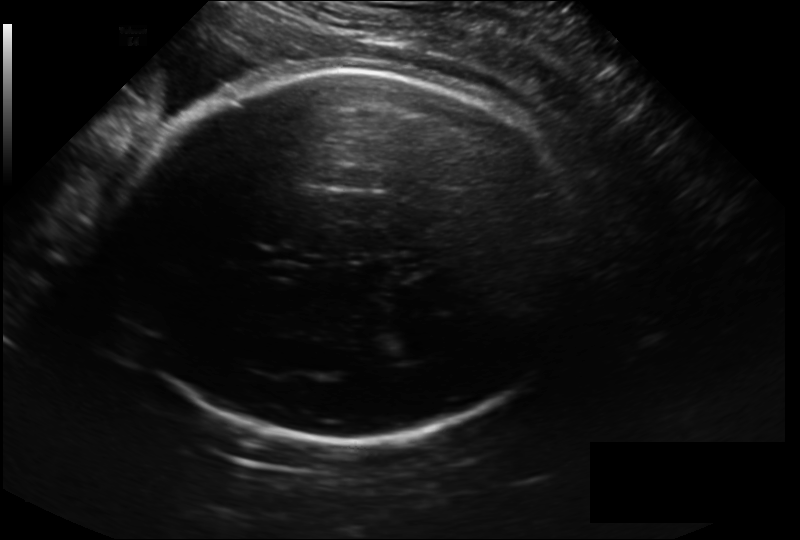
In this fetal head ultrasound, give the bounding box of the fetal head. Image width: 182.1 mm.

[116,70,582,442]